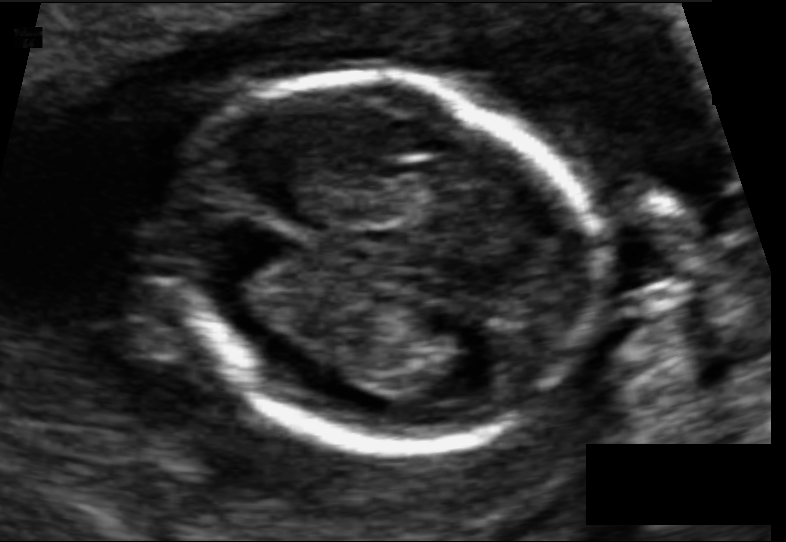
Fetal head ultrasound. Image width: 58.4 mm. Where is the fetal head?

Head bounding box: [170,76,596,453]